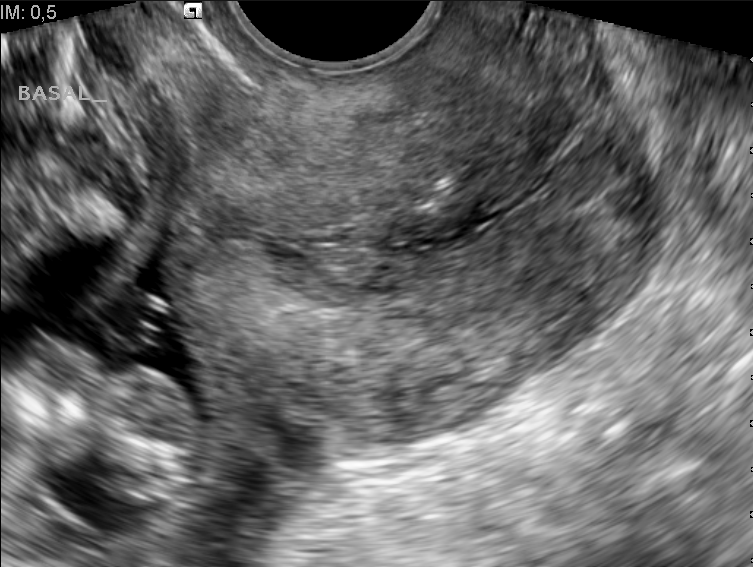
This is a 2D ultrasound frame. Does it show fetal abdomen, fetal brain, fetal femur, fetal thorax, maternal cervix, or other? If it's fetal brain and one of the three standard brain planes (trans-thalamic, trans-cerebellum, trans-ventricular), name which.

Maternal cervix